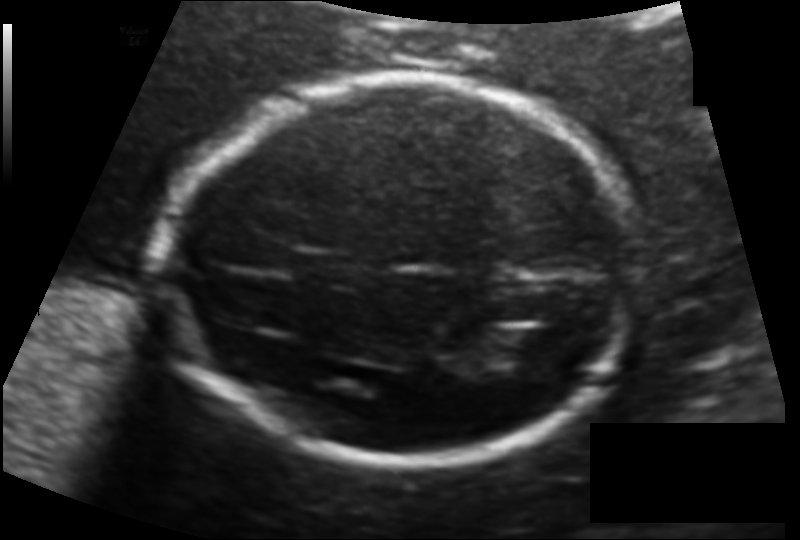
Fetal head ultrasound. Image width: 98.0 mm. Locate the fetal head.

Head: [164,75,644,465]